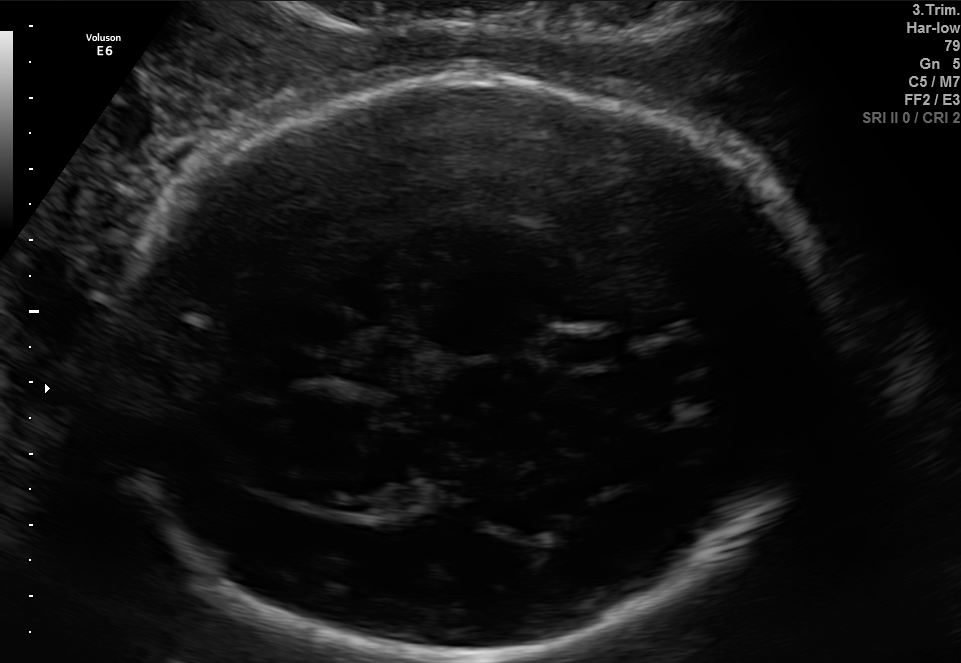
In this fetal brain, trans-thalamic plane, give the bounding box of the cavum septum pellucidum.

[552,336,615,360]